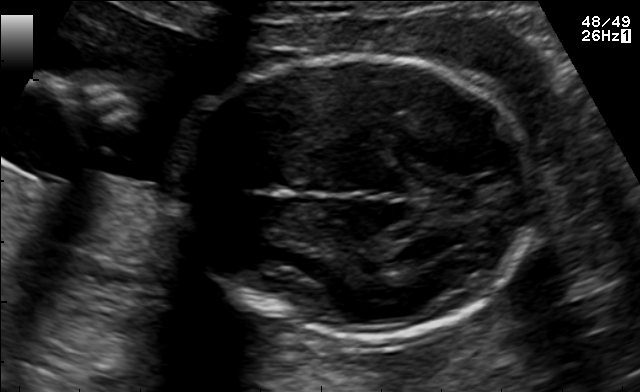
In this fetal brain, trans-thalamic plane, give the bounding box of the fetal head.

[182,56,537,340]